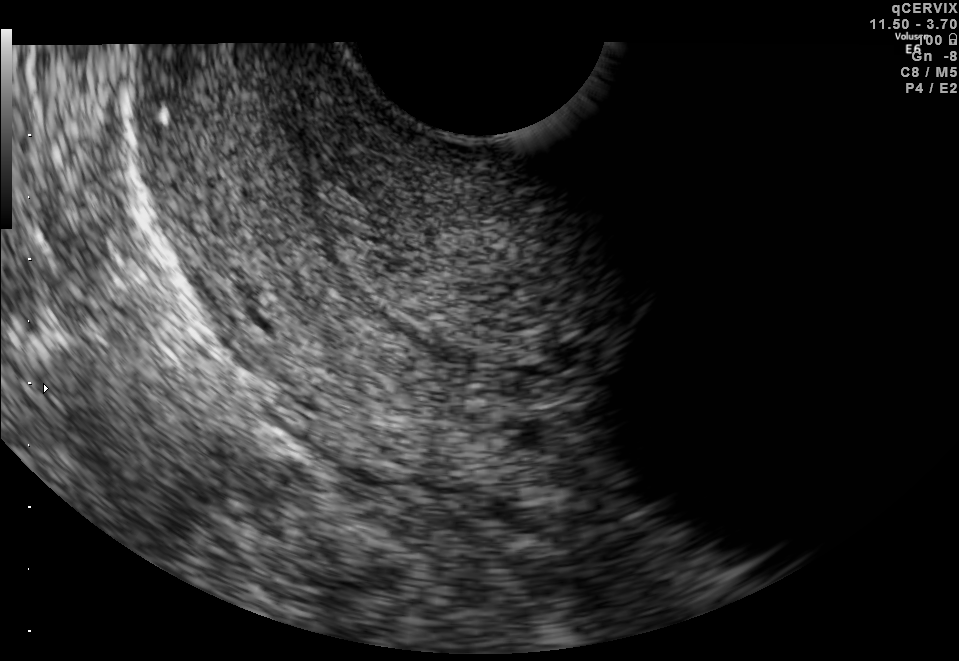
Classify this ultrasound image as one of these — fetal abdomen, fetal brain, fetal femur, fetal thorax, maternal cervix, or other. If it's fetal brain and one of the three standard brain planes (trans-thalamic, trans-cerebellum, trans-ventricular), name which.

Maternal cervix